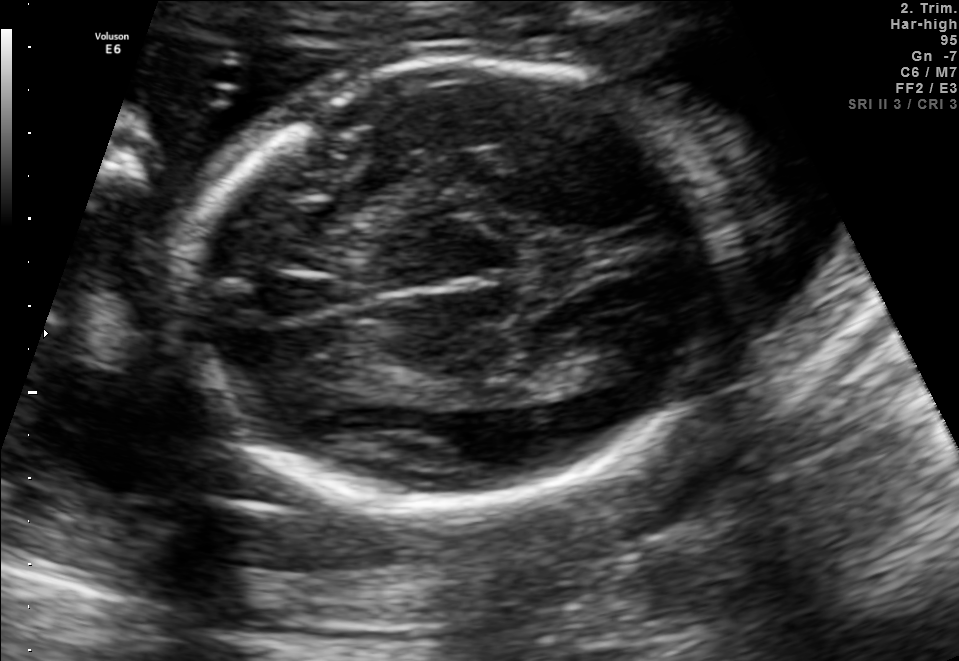
Fetal brain, trans-thalamic plane. Locate the fetal head and, if visible, the cavum septum pellucidum (CSP) and lateral ventricle (LV). Give bounding boxes as [x1,y1,x2,y2].

Head: [182,56,719,507]